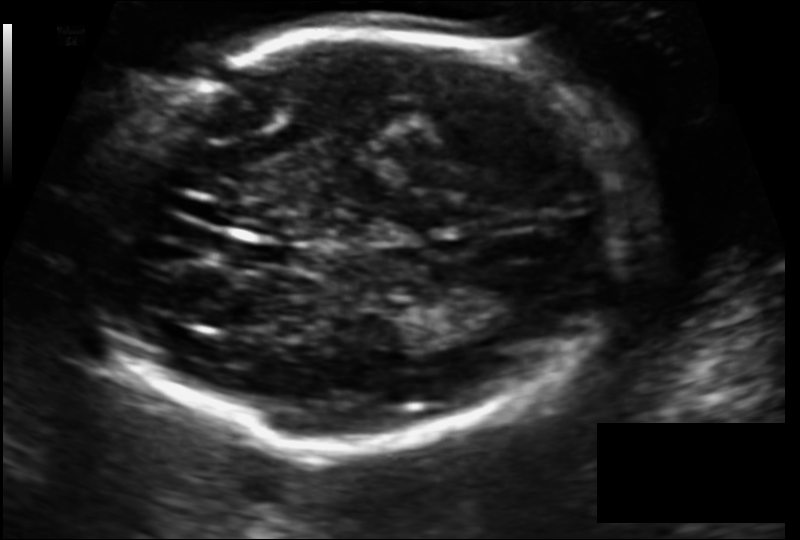
What is the fetal head circumference? Image width is 98.9 mm.

191.9 mm